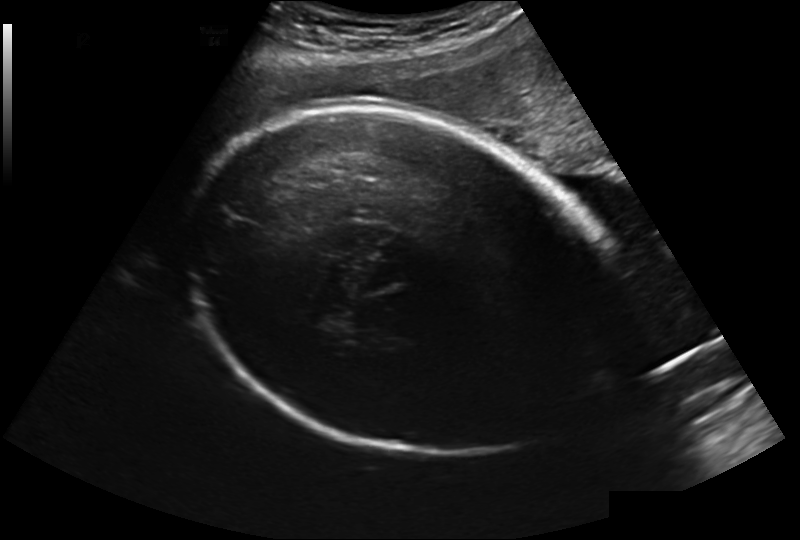
In this fetal head ultrasound, give the bounding box of the fetal head. Image width: 192.6 mm.

[185,109,611,455]